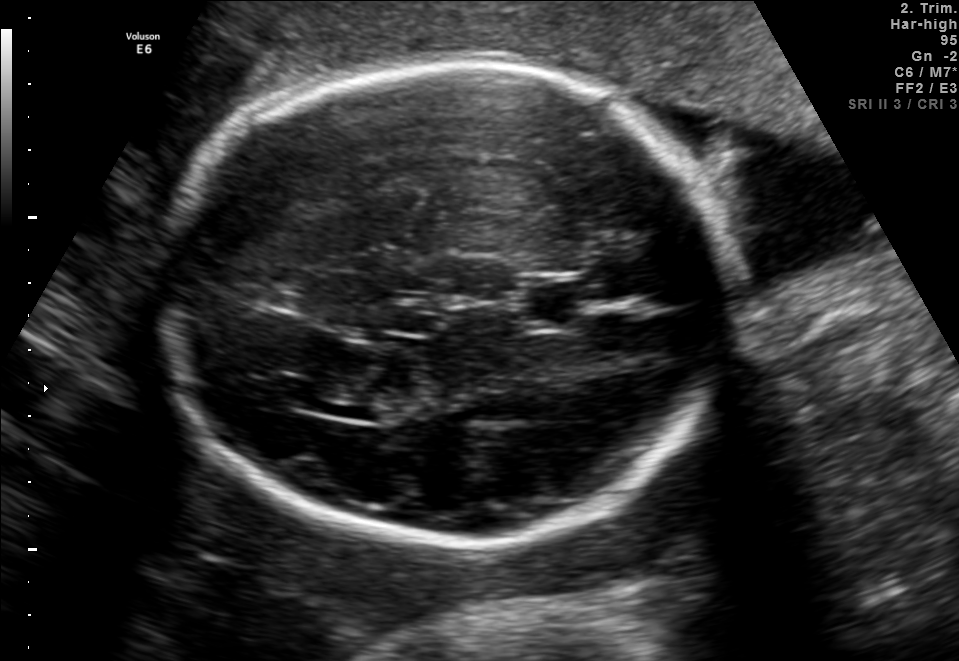
Fetal brain, trans-thalamic plane. Where is the cavum septum pellucidum?

CSP bounding box: [522,280,583,327]